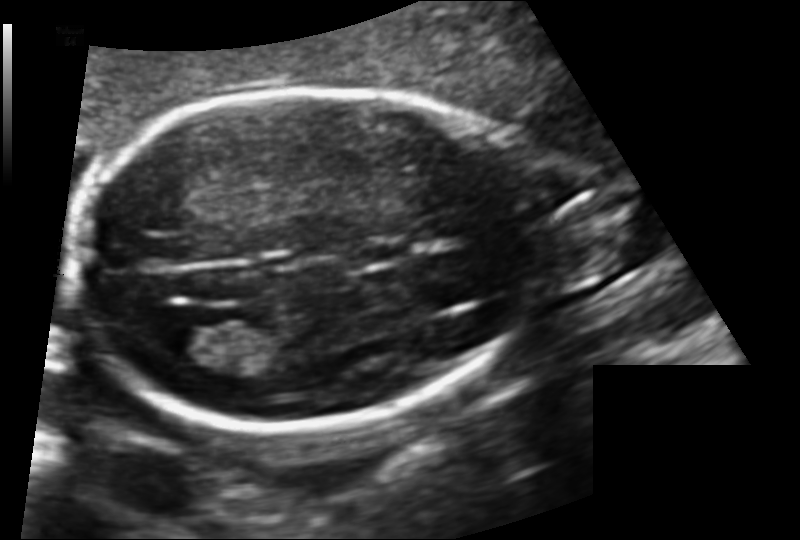
Fetal head ultrasound. Image width: 102.4 mm. Locate the lateral ventricle.

Lateral ventricle: [167,319,246,363]